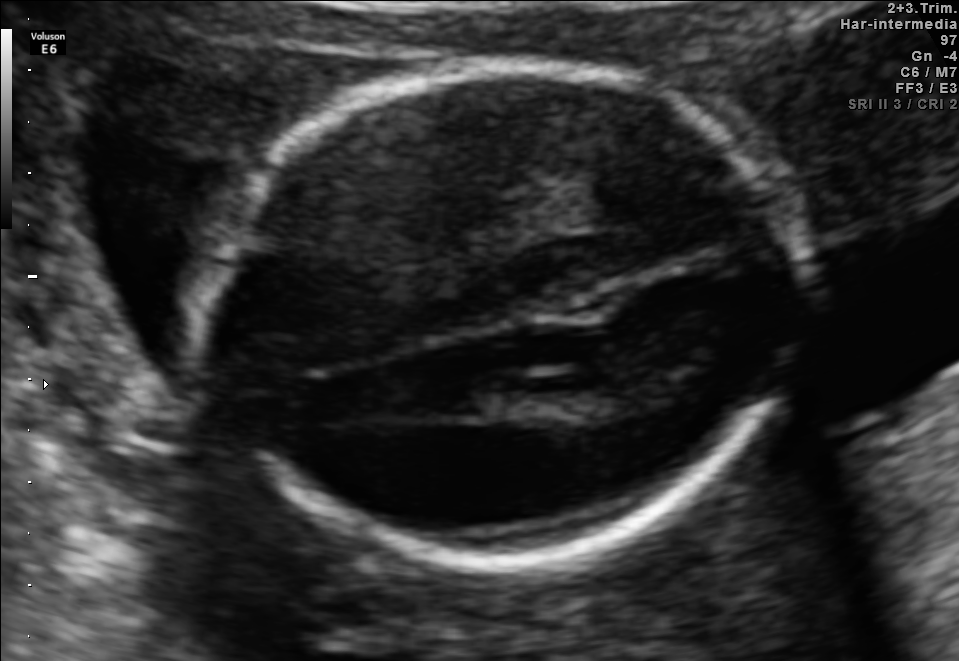
Fetal brain, trans-thalamic plane. Locate the fetal head.

Head: [207,61,794,568]